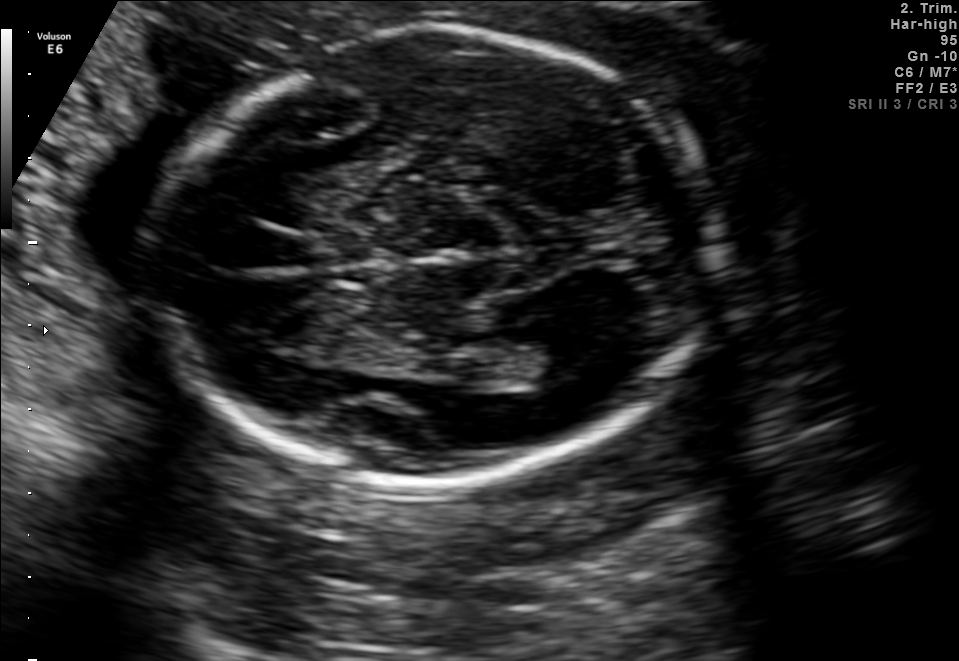
Fetal brain, trans-ventricular plane. Where is the lateral ventricle?

Lateral ventricle bounding box: [521,324,604,383]